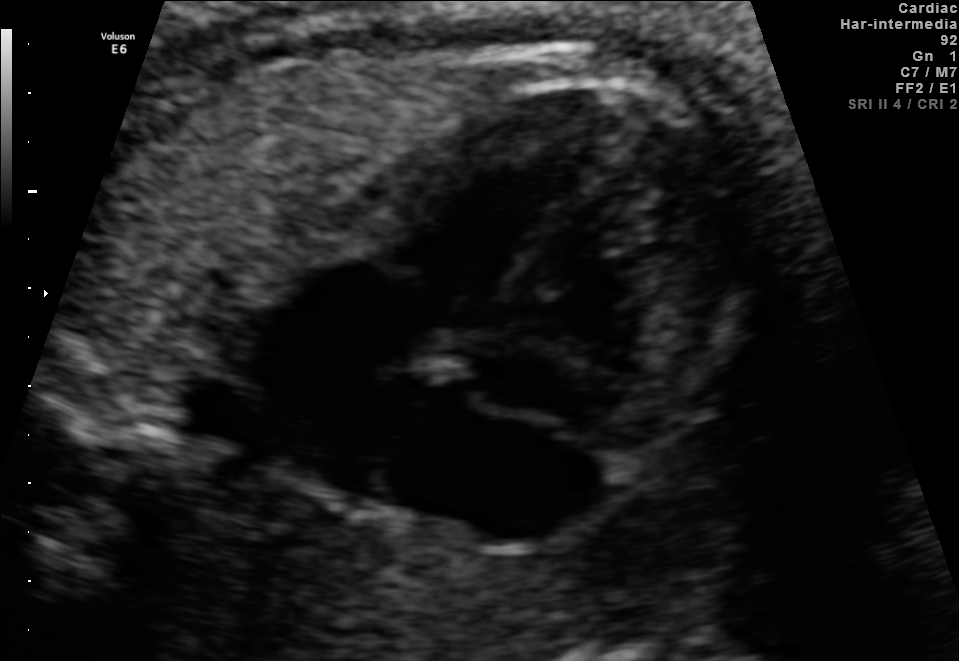
Which standard ultrasound plane is shown: fetal abdomen, fetal brain, fetal femur, fetal thorax, maternal cervix, or other? If it's fetal brain and one of the three standard brain planes (trans-thalamic, trans-cerebellum, trans-ventricular), name which.

Fetal thorax